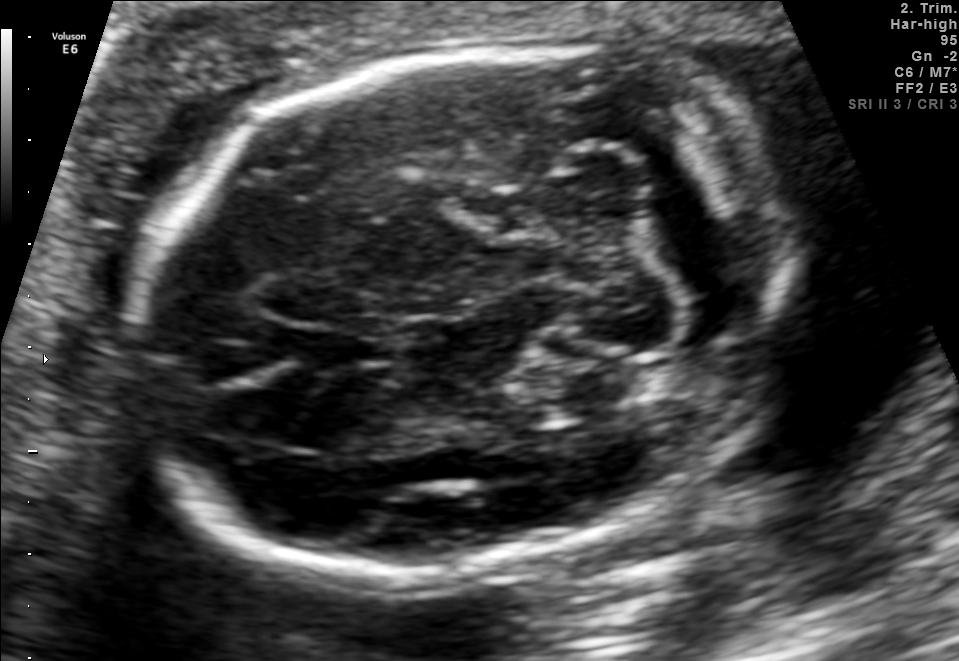
Fetal brain, trans-cerebellum plane. Locate the fetal head and, if visible, the cavum septum pellucidum (CSP) and lateral ventricle (LV). Give bounding boxes as [x1,y1,x2,y2].

Head: [138,40,795,577]
CSP: [305,322,388,368]